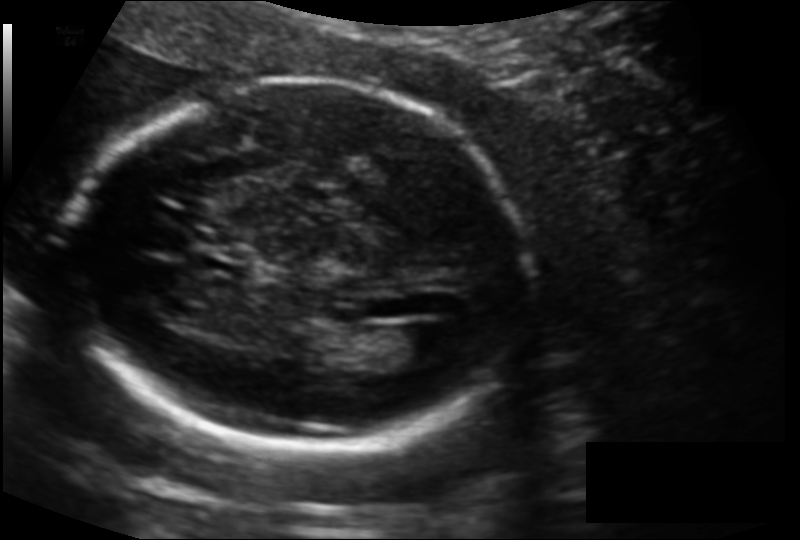
Fetal head ultrasound. Image width: 101.6 mm. Locate the fetal head and, if visible, the cavum septum pellucidum (CSP) and lateral ventricle (LV). Give bounding boxes as [x1,y1,x2,y2].

Head: [67,79,530,448]
Lateral ventricle: [379,322,454,367]